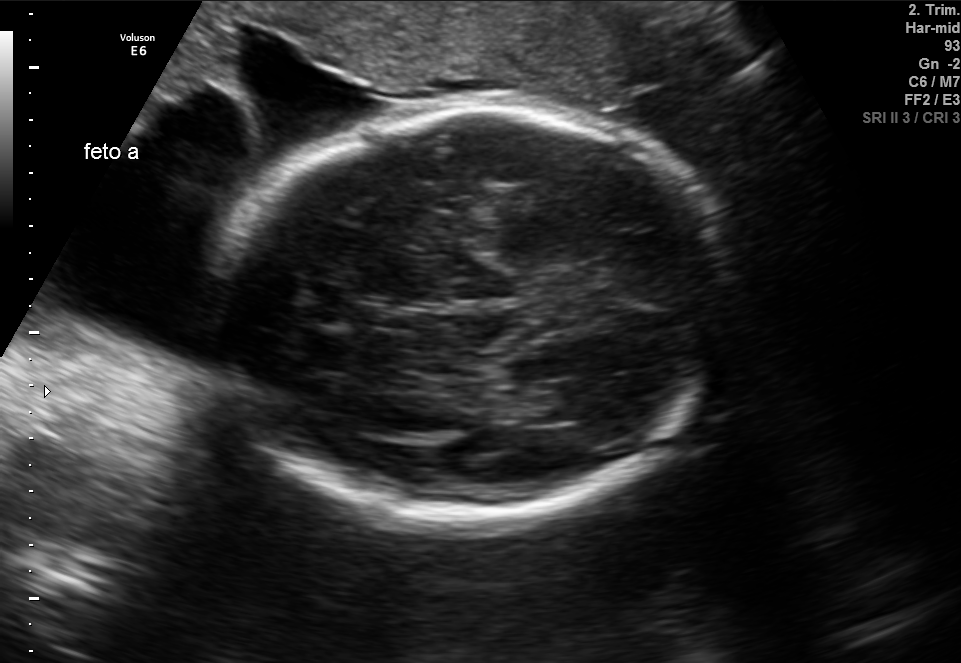
Fetal brain, trans-thalamic plane. Where is the lateral ventricle?

Lateral ventricle bounding box: [529,376,609,428]